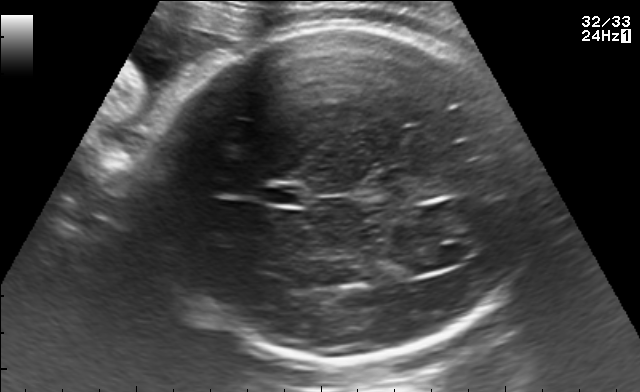
Fetal brain, trans-ventricular plane. Where is the fetal head?

Head bounding box: [143,21,537,370]